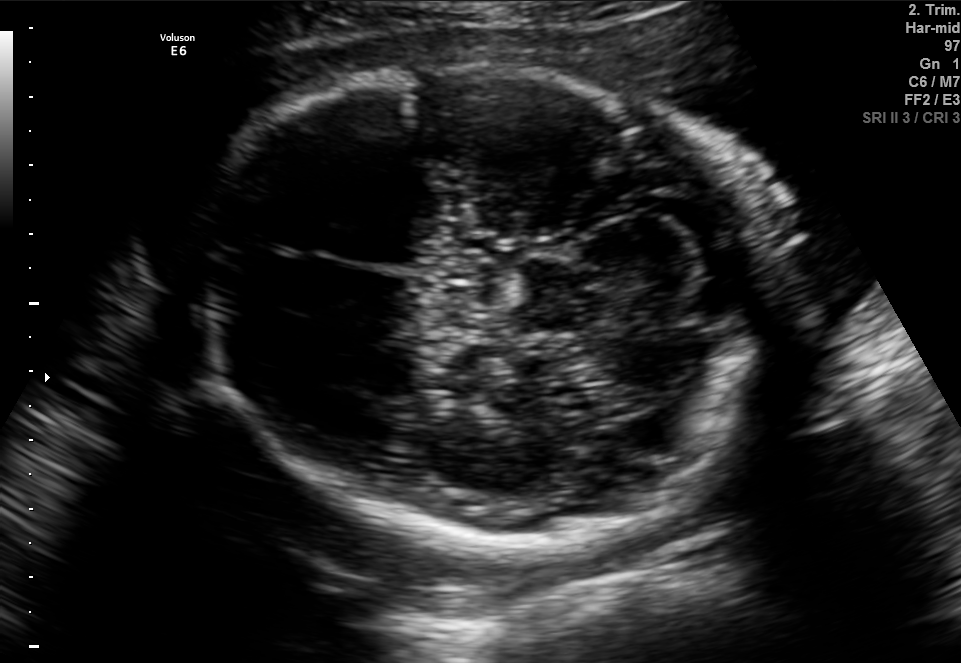
Fetal brain, trans-cerebellum plane. Locate the fetal head and, if visible, the cavum septum pellucidum (CSP) and lateral ventricle (LV). Give bounding boxes as [x1,y1,x2,y2].

Head: [201,69,784,548]